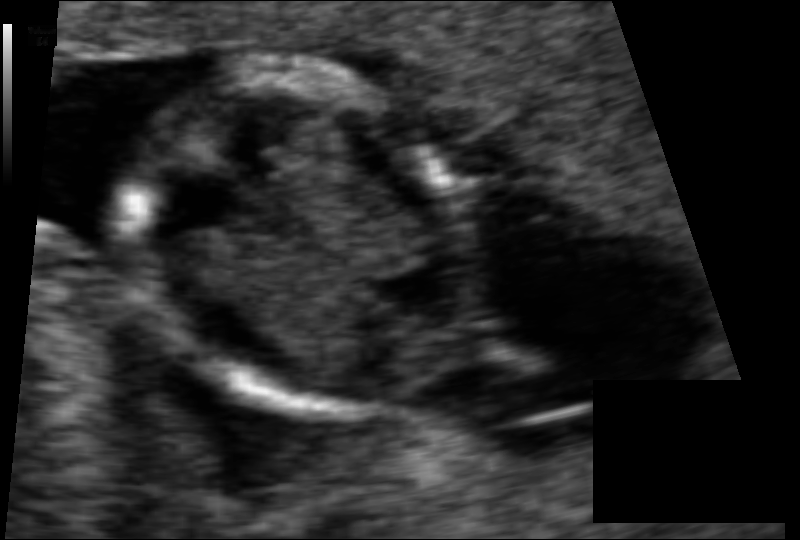
Estimate the fetal head circumference from this 2D ultrasound. Image width: 52.2 mm.

Head circumference: 74.7 mm.